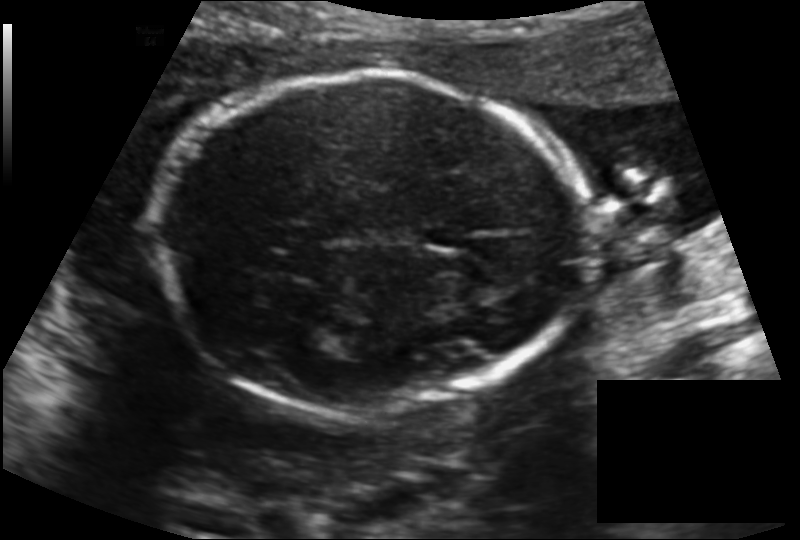
From this fetal ultrasound, estimate the head circumference (image width 116.2 mm).

Head circumference: 182.3 mm.